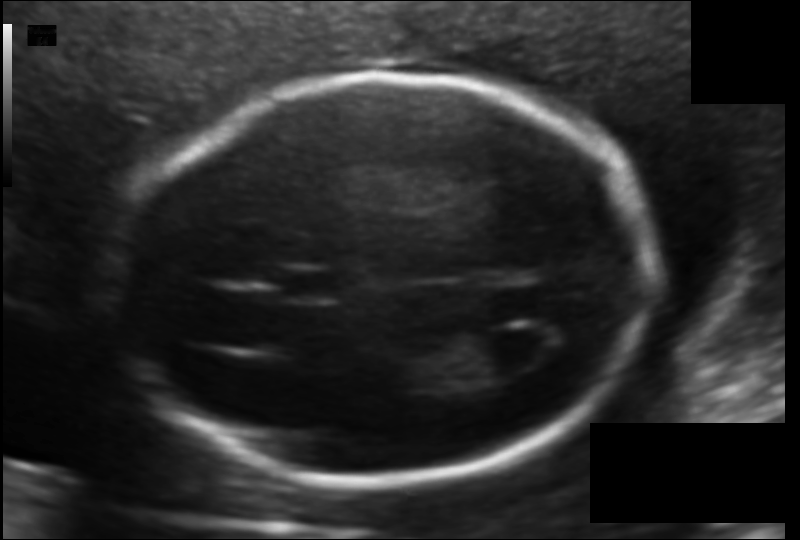
Fetal head ultrasound. Image width: 93.0 mm. Where is the lateral ventricle?

Lateral ventricle bounding box: [456,314,551,387]